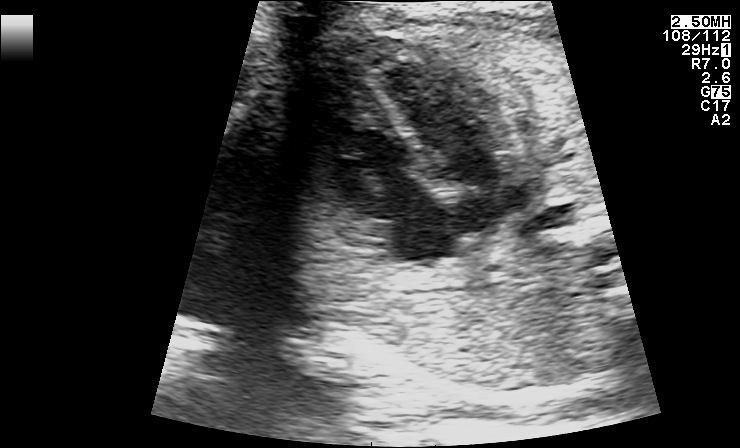
This is a 2D ultrasound frame. Does it show fetal abdomen, fetal brain, fetal femur, fetal thorax, maternal cervix, or other? If it's fetal brain and one of the three standard brain planes (trans-thalamic, trans-cerebellum, trans-ventricular), name which.

Fetal thorax